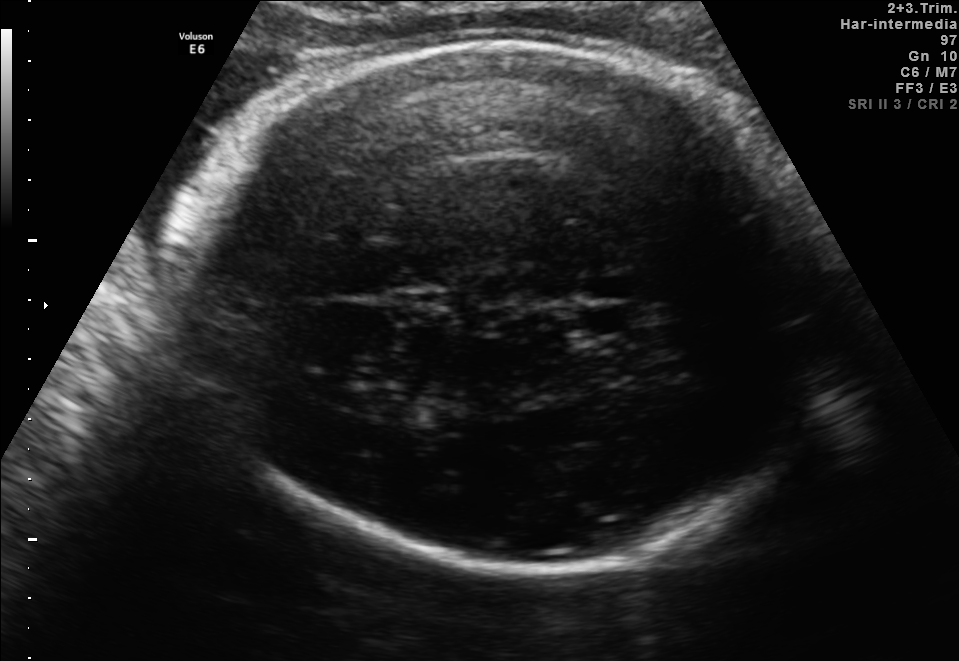
This is a 2D ultrasound frame. Does it show fetal abdomen, fetal brain, fetal femur, fetal thorax, maternal cervix, or other? If it's fetal brain and one of the three standard brain planes (trans-thalamic, trans-cerebellum, trans-ventricular), name which.

Fetal brain (trans-thalamic plane)